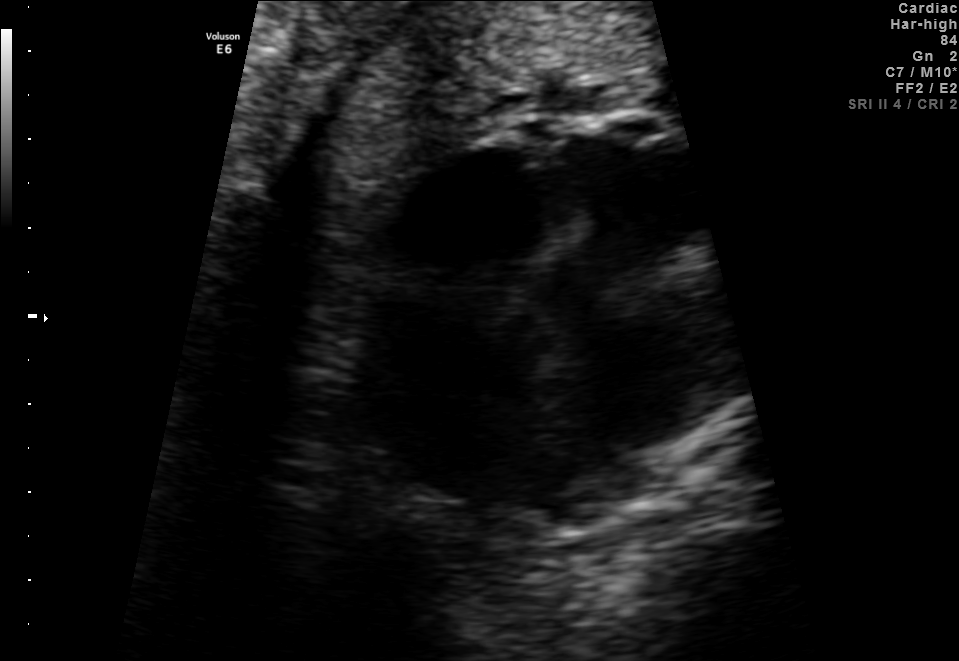
Classify this ultrasound image as one of these — fetal abdomen, fetal brain, fetal femur, fetal thorax, maternal cervix, or other. If it's fetal brain and one of the three standard brain planes (trans-thalamic, trans-cerebellum, trans-ventricular), name which.

Fetal thorax